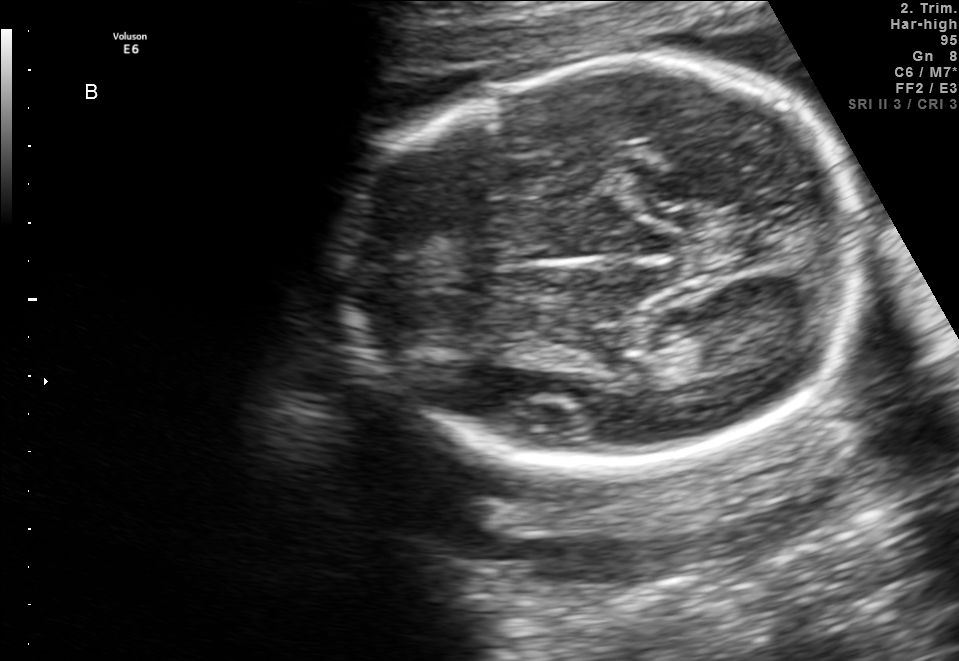
Classify this ultrasound image as one of these — fetal abdomen, fetal brain, fetal femur, fetal thorax, maternal cervix, or other. If it's fetal brain and one of the three standard brain planes (trans-thalamic, trans-cerebellum, trans-ventricular), name which.

Fetal brain (trans-thalamic plane)